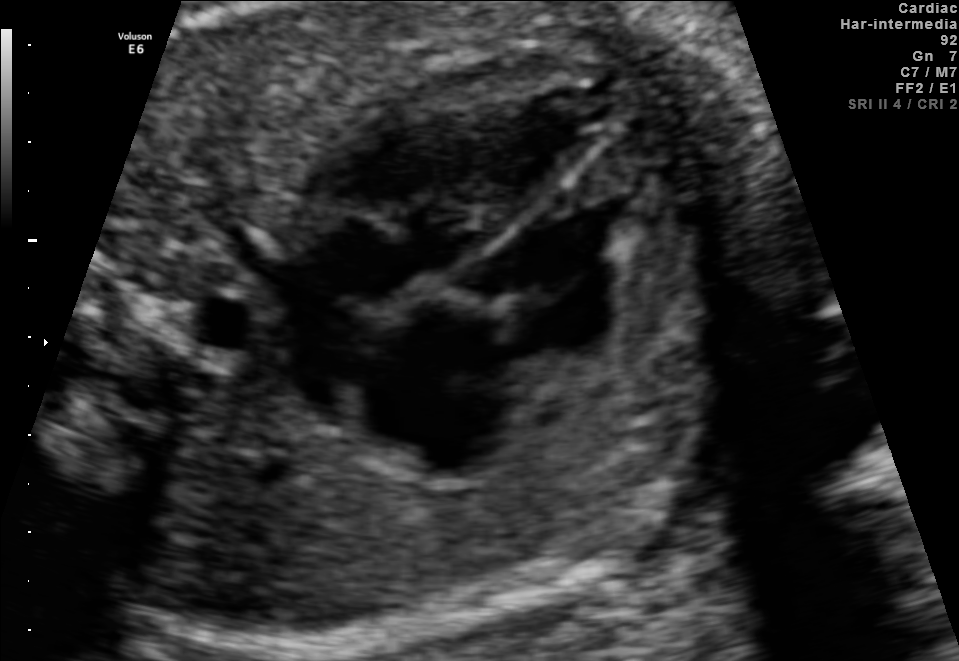
Which standard ultrasound plane is shown: fetal abdomen, fetal brain, fetal femur, fetal thorax, maternal cervix, or other? If it's fetal brain and one of the three standard brain planes (trans-thalamic, trans-cerebellum, trans-ventricular), name which.

Fetal thorax